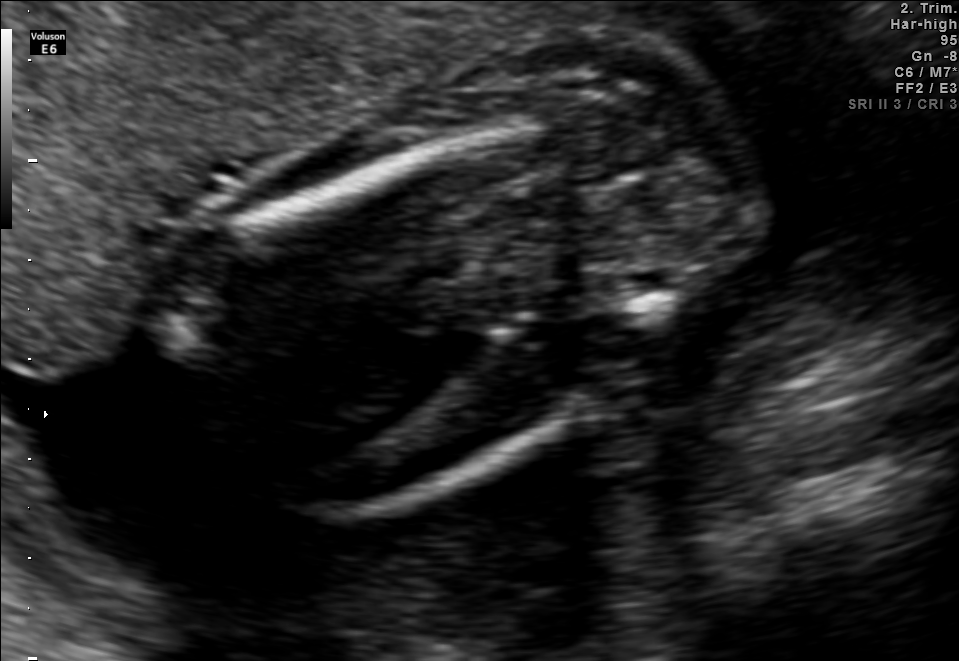
Identify the standard plane in this ultrasound image: fetal abdomen, fetal brain, fetal femur, fetal thorax, maternal cervix, or other. If it's fetal brain and one of the three standard brain planes (trans-thalamic, trans-cerebellum, trans-ventricular), name which.

Fetal femur